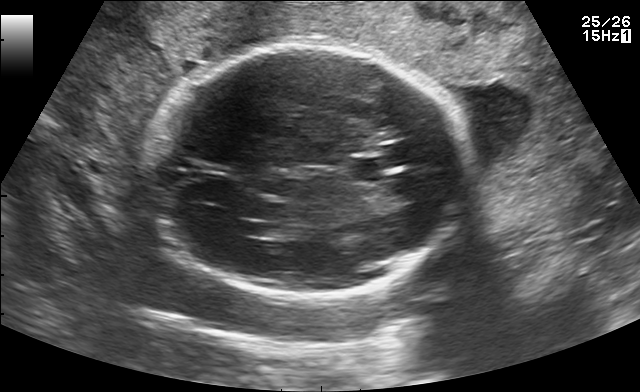
In this fetal brain, trans-ventricular plane, give the bounding box of the cavum septum pellucidum.

[341,156,396,183]